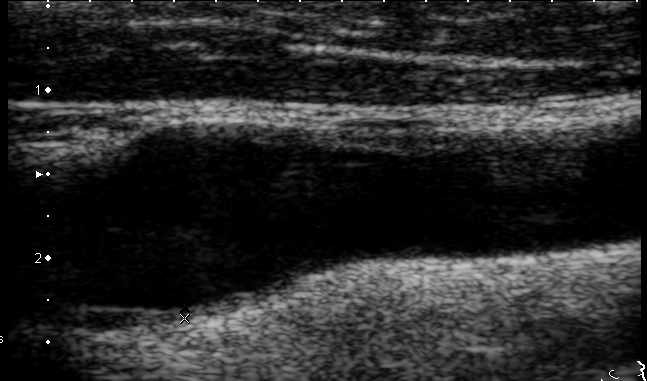
Which standard ultrasound plane is shown: fetal abdomen, fetal brain, fetal femur, fetal thorax, maternal cervix, or other? If it's fetal brain and one of the three standard brain planes (trans-thalamic, trans-cerebellum, trans-ventricular), name which.

Other